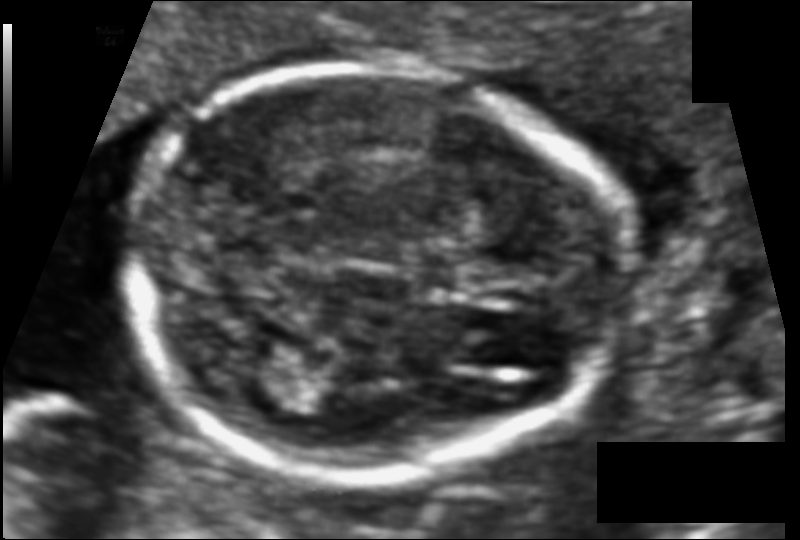
Fetal head ultrasound. Image width: 65.0 mm. Where is the fetal head?

Head bounding box: [123,65,621,477]